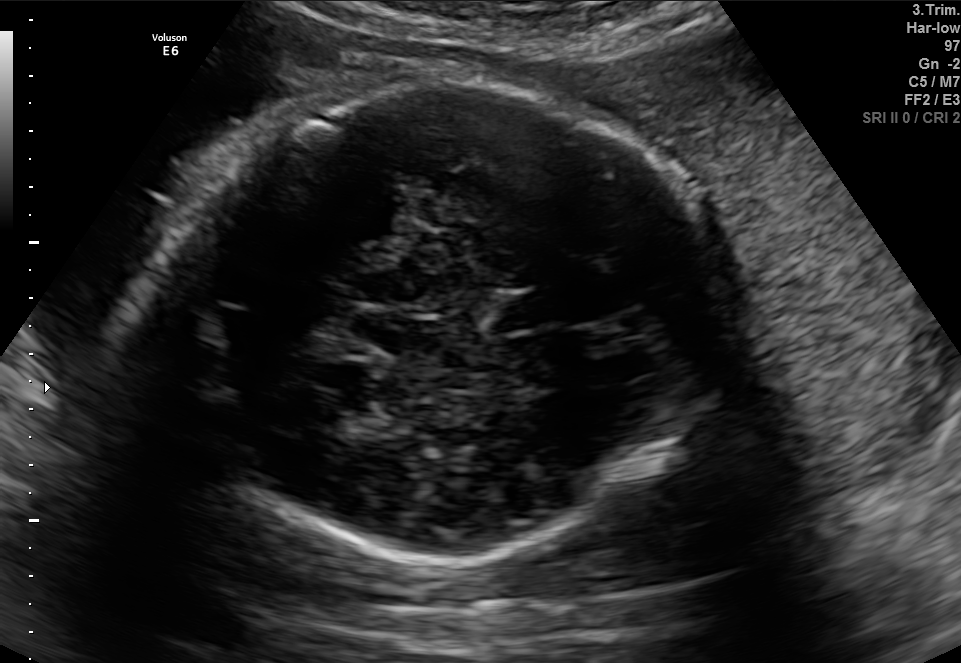
Fetal brain, trans-thalamic plane. Locate the fetal head.

Head: [168,79,714,560]